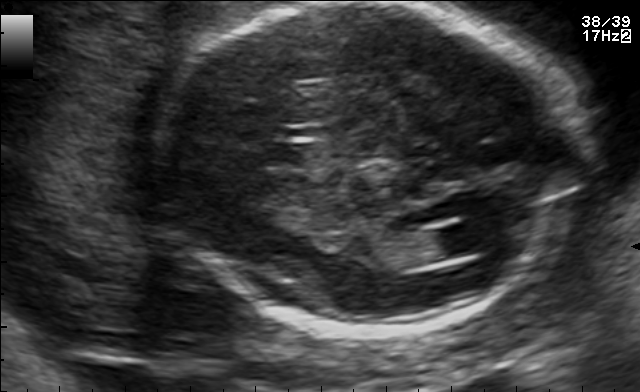
Fetal brain, trans-ventricular plane. Locate the fetal head and, if visible, the cavum septum pellucidum (CSP) and lateral ventricle (LV). Give bounding boxes as [x1,y1,x2,y2].

Head: [152,2,583,336]
Lateral ventricle: [423,217,494,262]